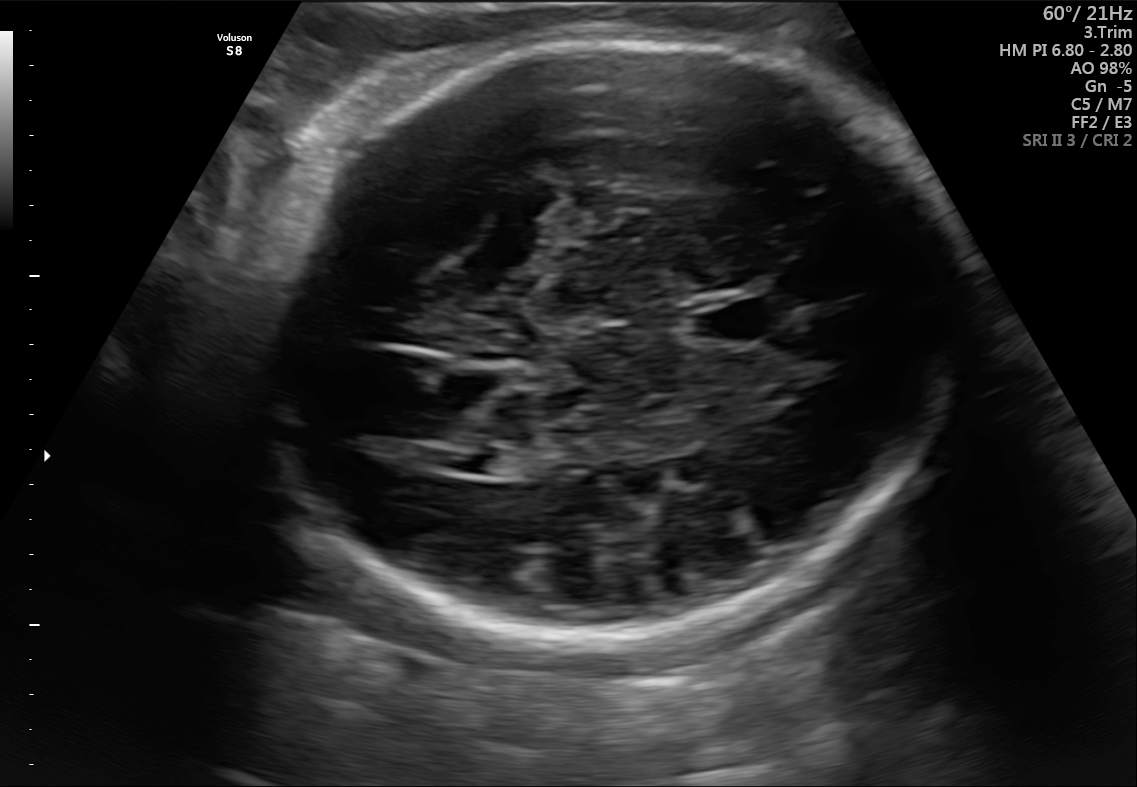
Fetal brain, trans-ventricular plane. Where is the lateral ventricle?

Lateral ventricle bounding box: [446,448,500,476]